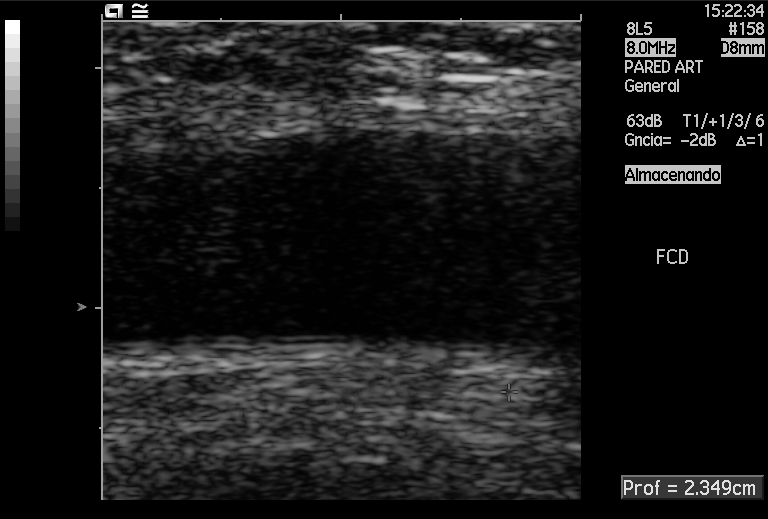
Which standard ultrasound plane is shown: fetal abdomen, fetal brain, fetal femur, fetal thorax, maternal cervix, or other? If it's fetal brain and one of the three standard brain planes (trans-thalamic, trans-cerebellum, trans-ventricular), name which.

Other